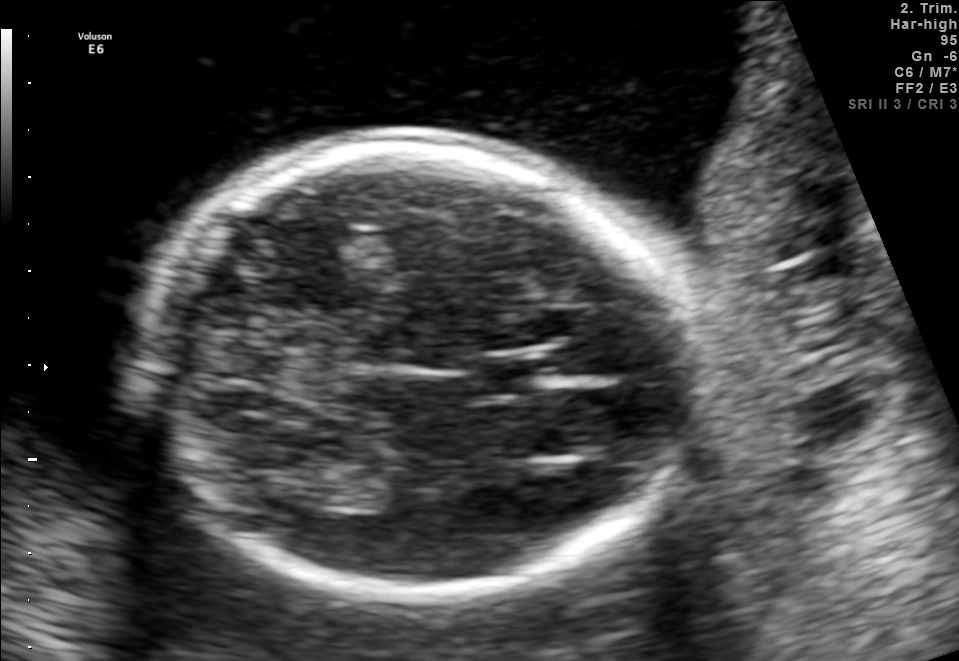
Fetal brain, trans-thalamic plane. Give [x1,y1,x2,y2] bounding boxes for each visible structure among: fetal head, CSP, LV.

Head: [136,137,699,596]
CSP: [475,358,545,398]